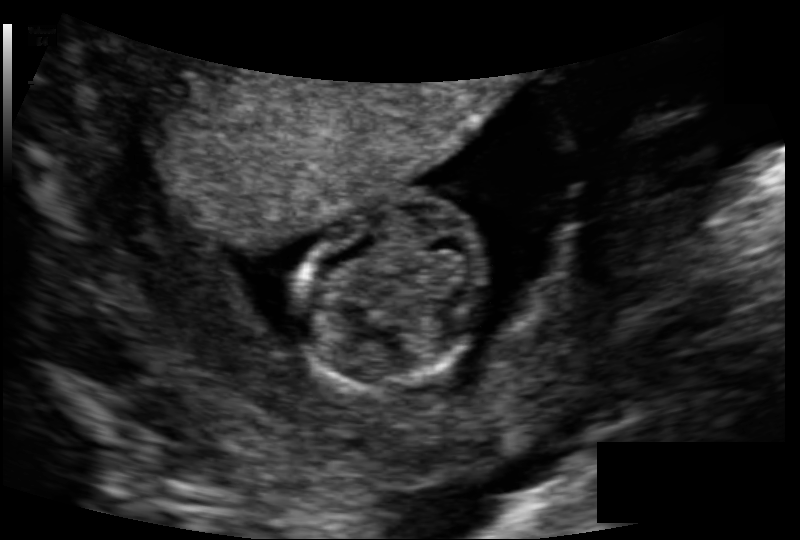
Fetal head ultrasound. Image width: 94.2 mm. Where is the fetal head?

Head bounding box: [298,197,494,387]